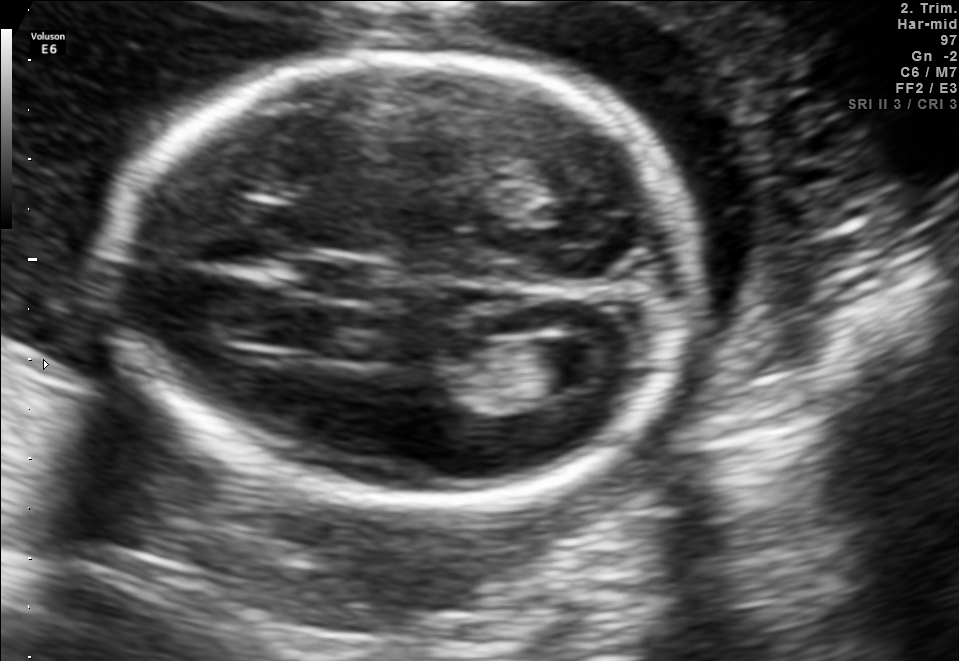
Fetal brain, trans-ventricular plane. Locate the cavum septum pellucidum.

CSP: [293,257,374,302]